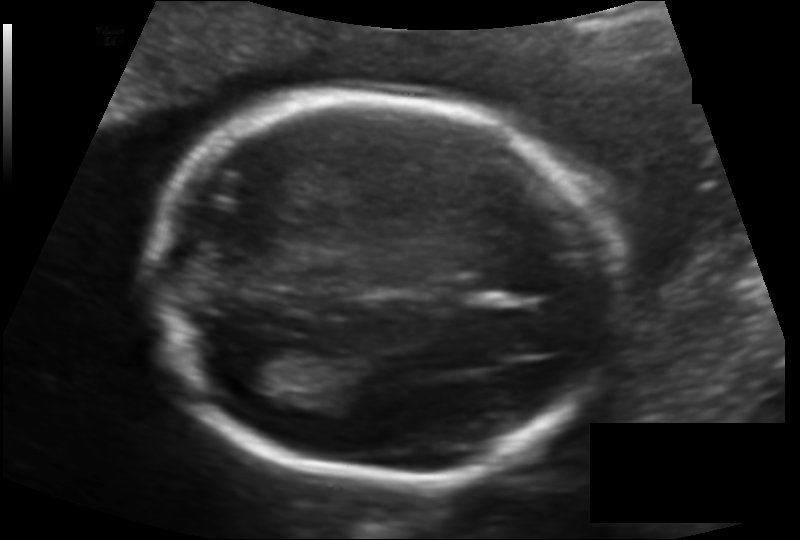
Fetal head ultrasound. Image width: 102.7 mm. Give [x1,y1,x2,y2] bounding boxes for each visible structure among: fetal head, CSP, LV.

Head: [152,95,616,480]
Lateral ventricle: [231,338,321,403]